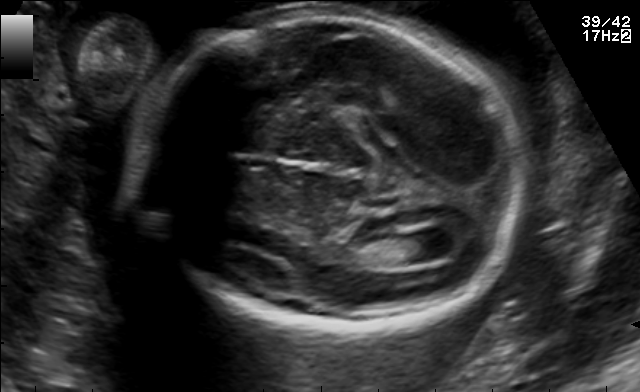
In this fetal brain, trans-ventricular plane, give the bounding box of the lateral ventricle.

[402,230,460,265]